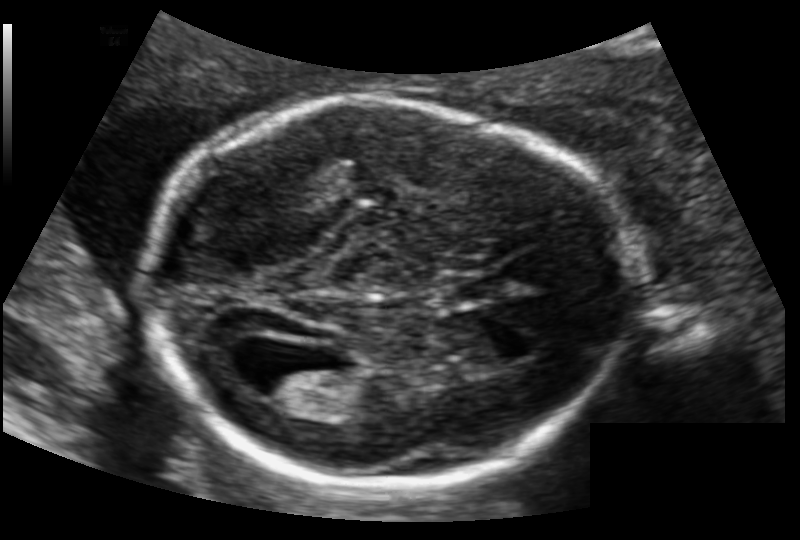
Fetal head ultrasound. Image width: 100.7 mm. Locate the fetal head and, if visible, the cavum septum pellucidum (CSP) and lateral ventricle (LV). Give bounding boxes as [x1,y1,x2,y2].

Head: [143,98,621,489]
CSP: [450,273,506,303]
Lateral ventricle: [242,345,327,415]